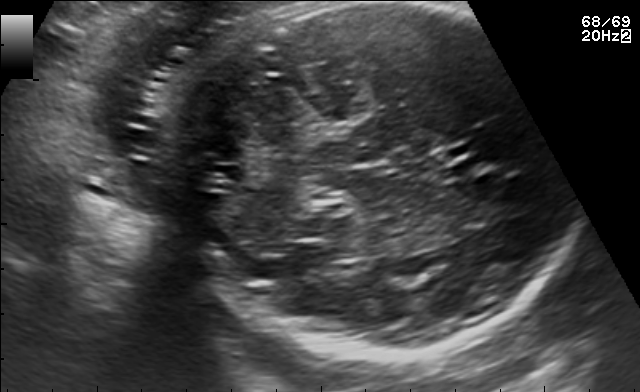
Fetal brain, trans-cerebellum plane. Locate the fetal head.

Head: [151,7,563,358]